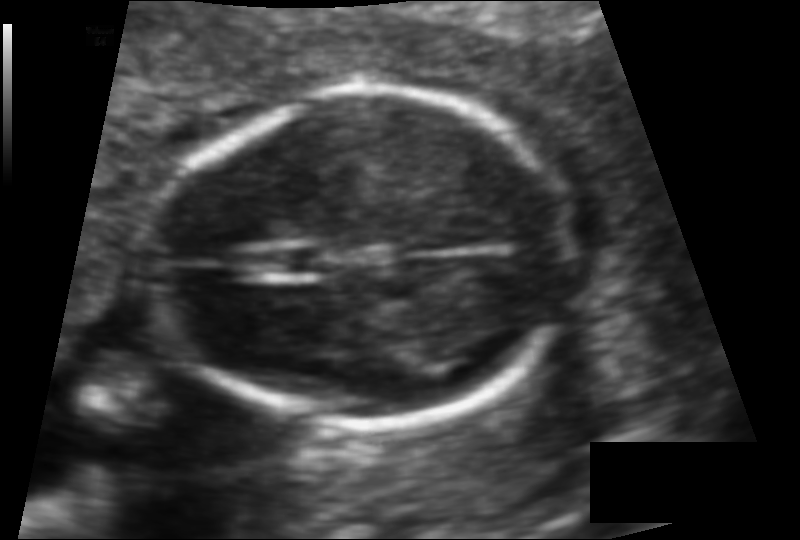
Estimate the fetal head circumference from this 2D ultrasound. Image width: 75.5 mm.

Head circumference: 120.3 mm.